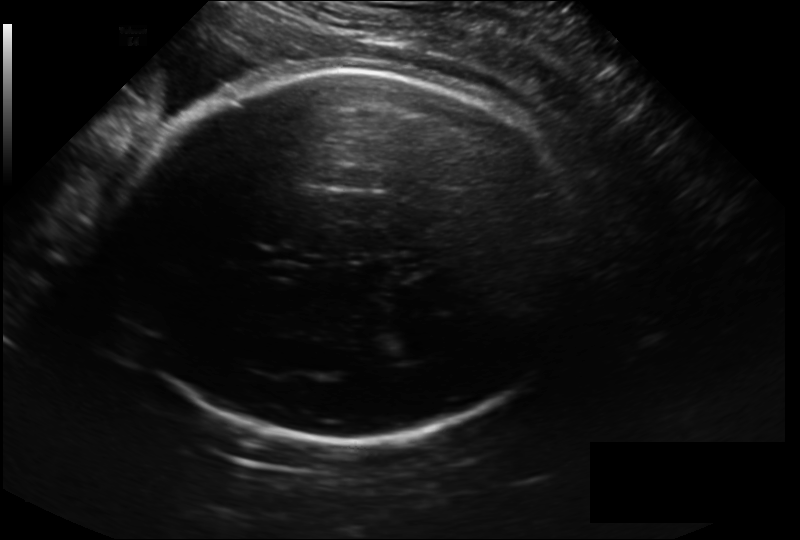
Fetal head ultrasound. Image width: 182.1 mm. Locate the fetal head and, if visible, the cavum septum pellucidum (CSP) and lateral ventricle (LV). Give bounding boxes as [x1,y1,x2,y2].

Head: [116,70,582,442]